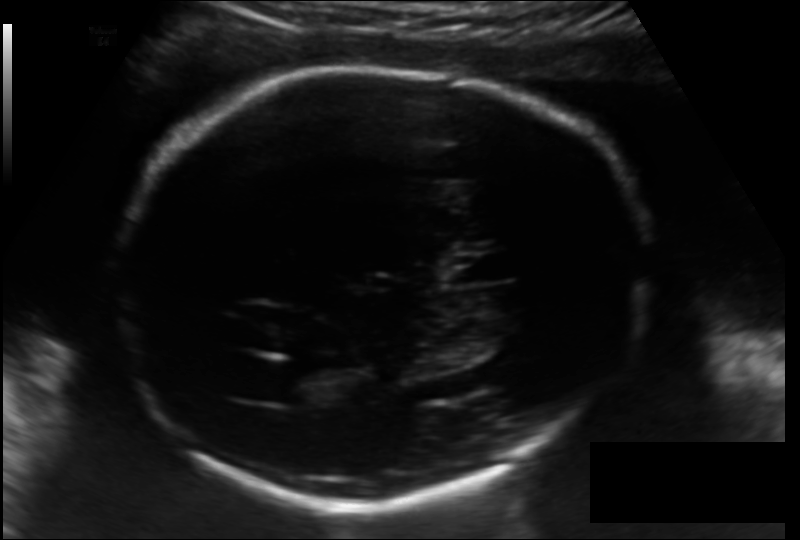
From this fetal ultrasound, estimate the head circumference (image width 125.8 mm).

Head circumference: 244.7 mm.